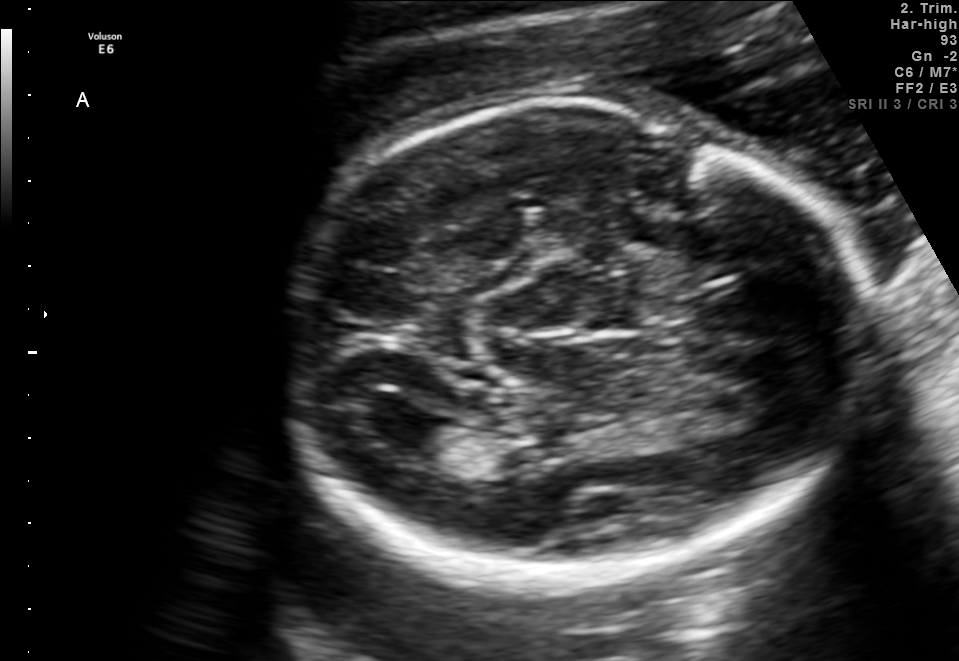
In this fetal brain, trans-ventricular plane, give bounding boxes for the head outline, cavum septum pellucidum (CSP), and lateral ventricle (LV), where visible.

Head: [271,101,880,598]
Lateral ventricle: [363,394,451,460]